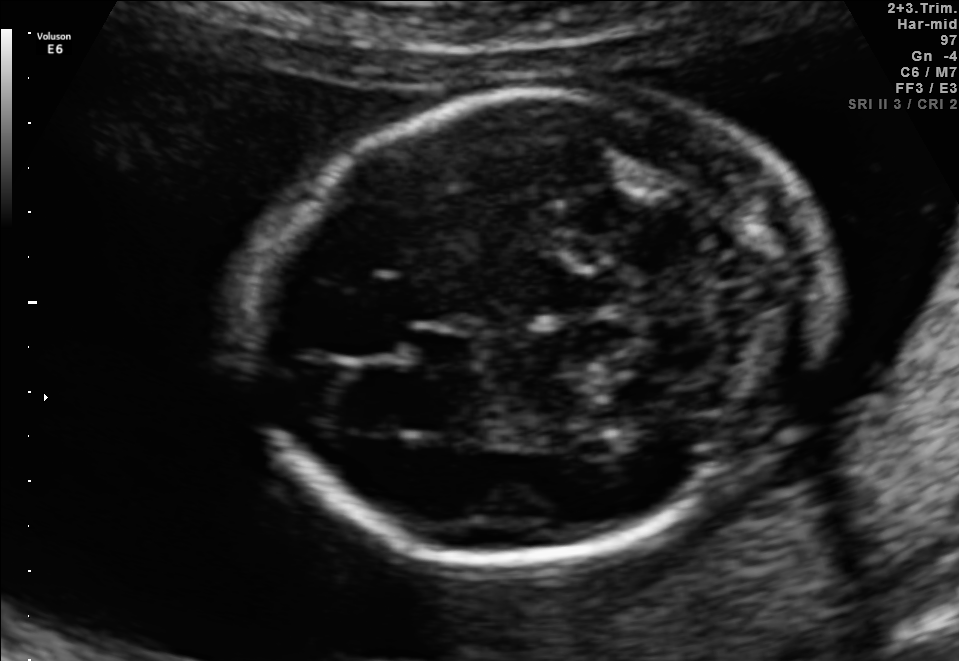
Fetal brain, trans-cerebellum plane. Locate the fetal head and, if visible, the cavum septum pellucidum (CSP) and lateral ventricle (LV). Give bounding boxes as [x1,y1,x2,y2].

Head: [250,90,821,559]
CSP: [411,323,476,369]